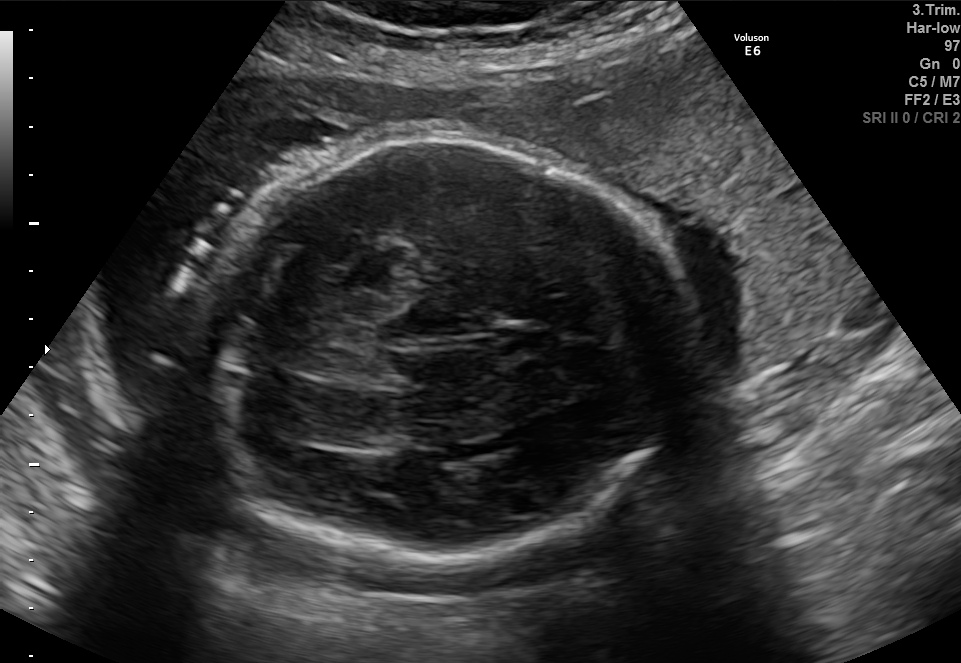
In this fetal brain, trans-thalamic plane, give the bounding box of the fetal head.

[212,136,690,557]